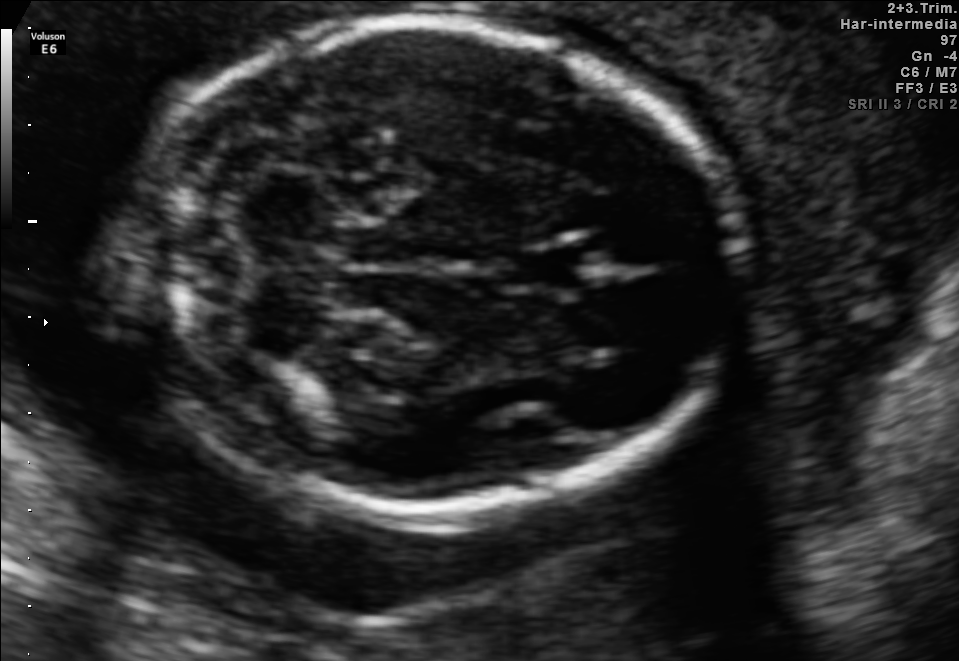
Fetal brain, trans-cerebellum plane. Locate the fetal head and, if visible, the cavum septum pellucidum (CSP) and lateral ventricle (LV). Give bounding boxes as [x1,y1,x2,y2].

Head: [130,23,739,518]
CSP: [504,243,590,294]